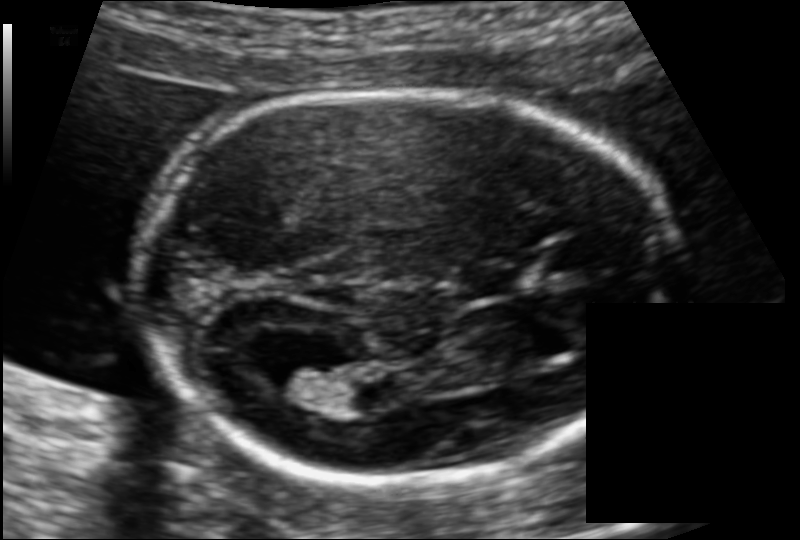
From this fetal ultrasound, estimate the head circumference (image width 85.1 mm).

Head circumference: 159.9 mm.